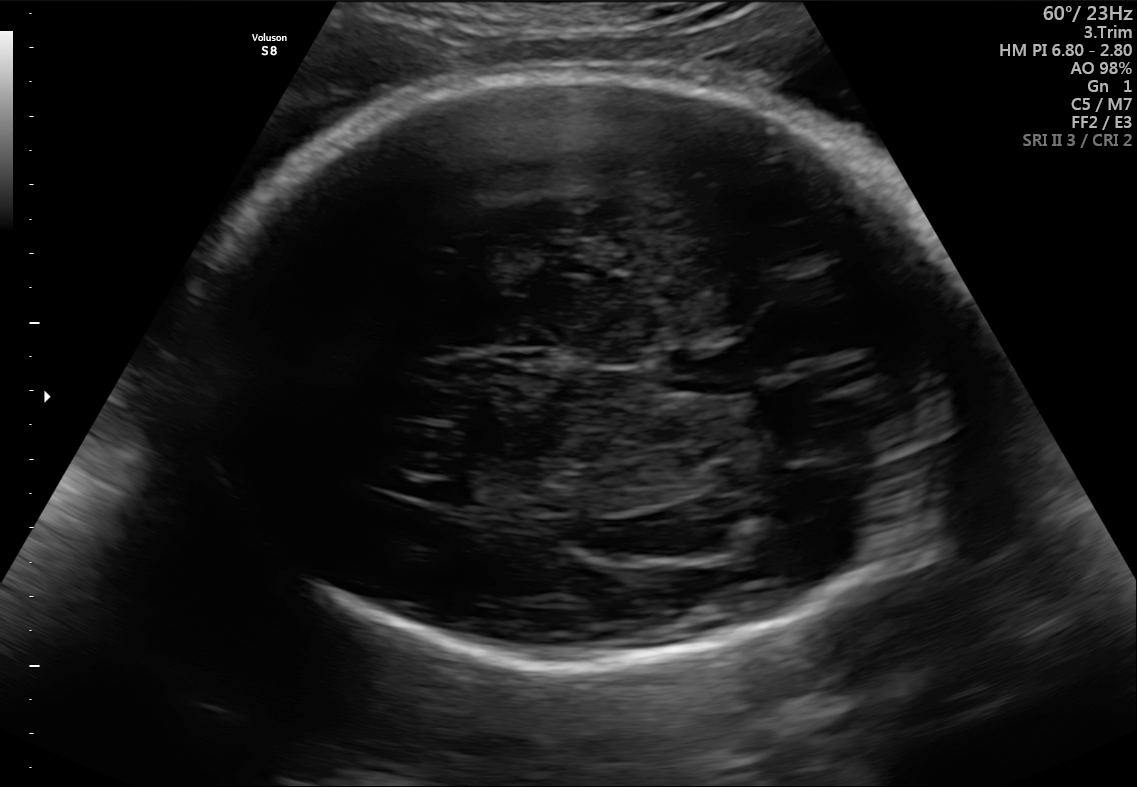
Fetal brain, trans-thalamic plane. Give [x1,y1,x2,y2] bounding boxes for each visible structure among: fetal head, CSP, LV.

Head: [180,73,964,669]
CSP: [669,353,744,393]
Lateral ventricle: [427,479,484,505]